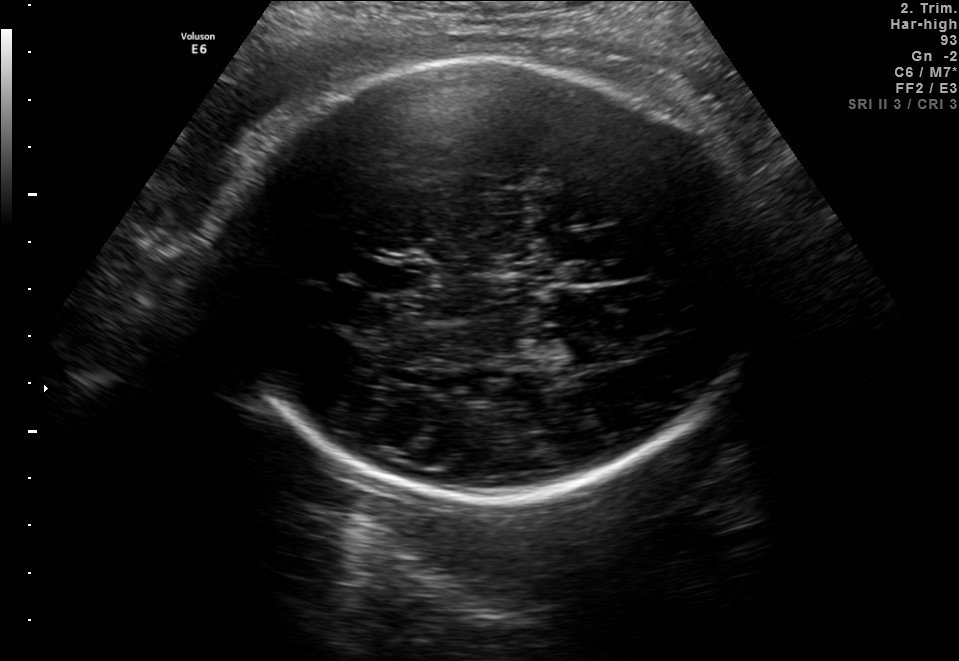
Fetal brain, trans-thalamic plane. Locate the fetal head and, if visible, the cavum septum pellucidum (CSP) and lateral ventricle (LV). Give bounding boxes as [x1,y1,x2,y2].

Head: [215,58,758,491]
CSP: [355,259,409,295]